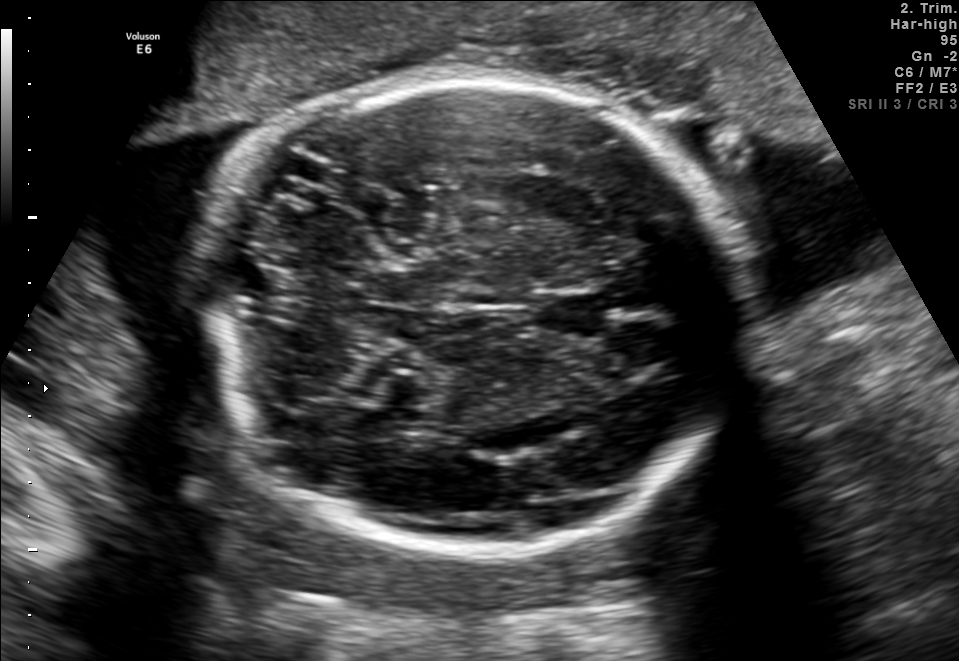
This is a 2D ultrasound frame. Does it show fetal abdomen, fetal brain, fetal femur, fetal thorax, maternal cervix, or other? If it's fetal brain and one of the three standard brain planes (trans-thalamic, trans-cerebellum, trans-ventricular), name which.

Fetal brain (trans-cerebellum plane)